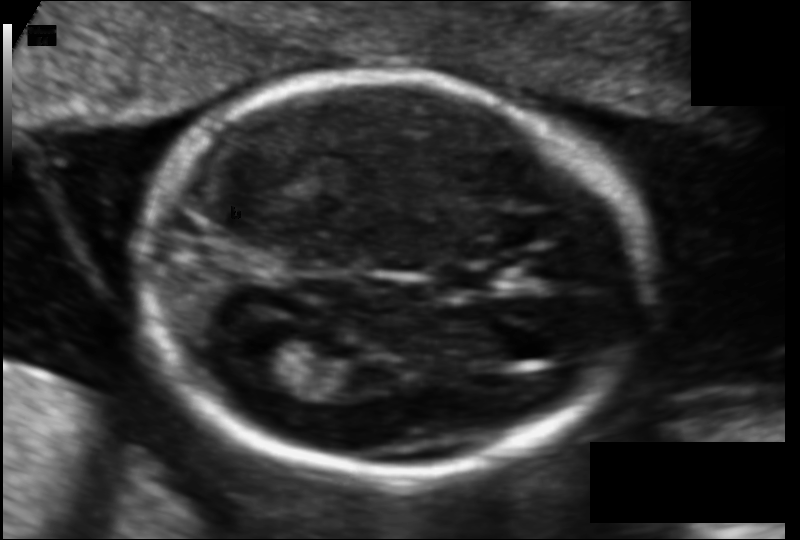
Fetal head ultrasound. Image width: 83.2 mm. Give [x1,y1,x2,y2] bounding boxes for each visible structure among: fetal head, CSP, LV.

Head: [136,74,644,475]
CSP: [434,265,501,292]
Lateral ventricle: [223,314,313,391]